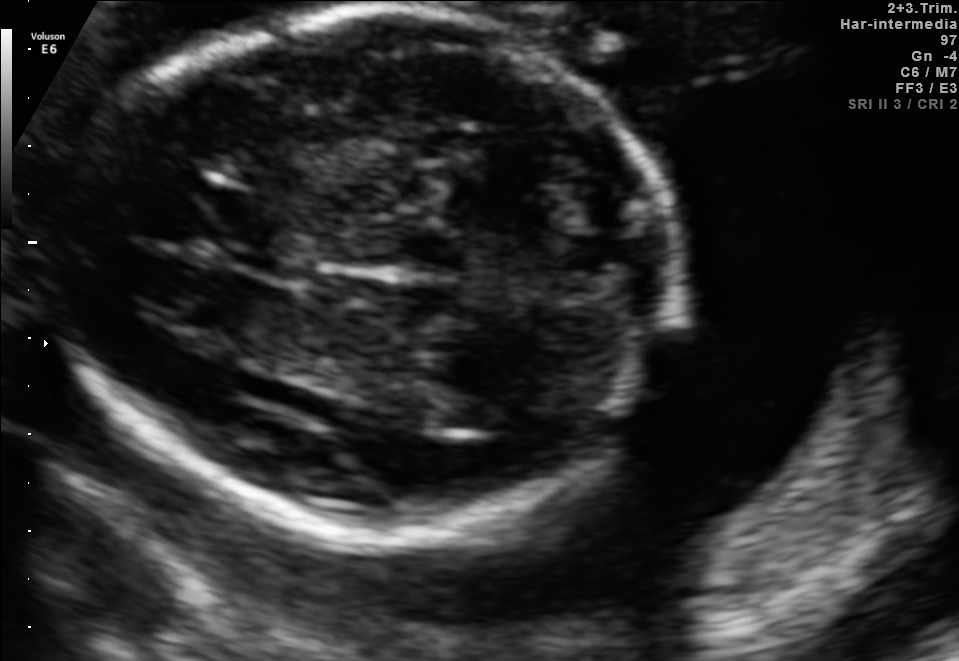
In this fetal brain, trans-thalamic plane, give the bounding box of the cavum septum pellucidum.

[187,183,316,279]